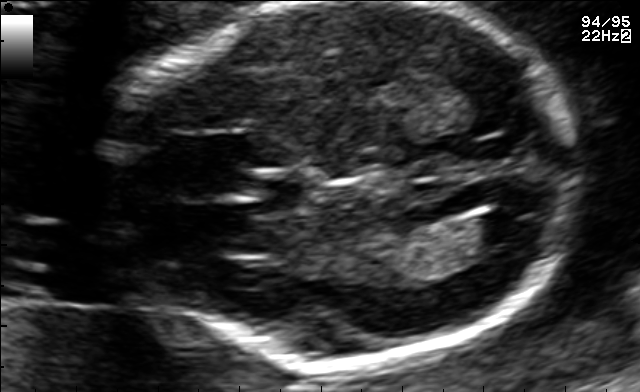
Fetal brain, trans-ventricular plane. Where is the lateral ventricle?

Lateral ventricle bounding box: [467,202,537,250]